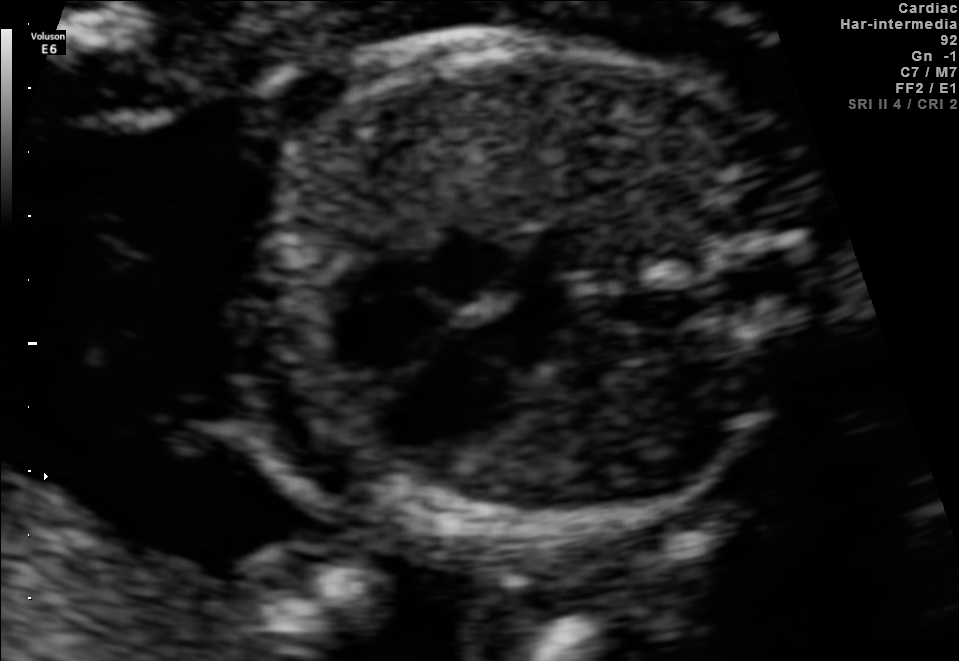
Classify this ultrasound image as one of these — fetal abdomen, fetal brain, fetal femur, fetal thorax, maternal cervix, or other. If it's fetal brain and one of the three standard brain planes (trans-thalamic, trans-cerebellum, trans-ventricular), name which.

Fetal thorax